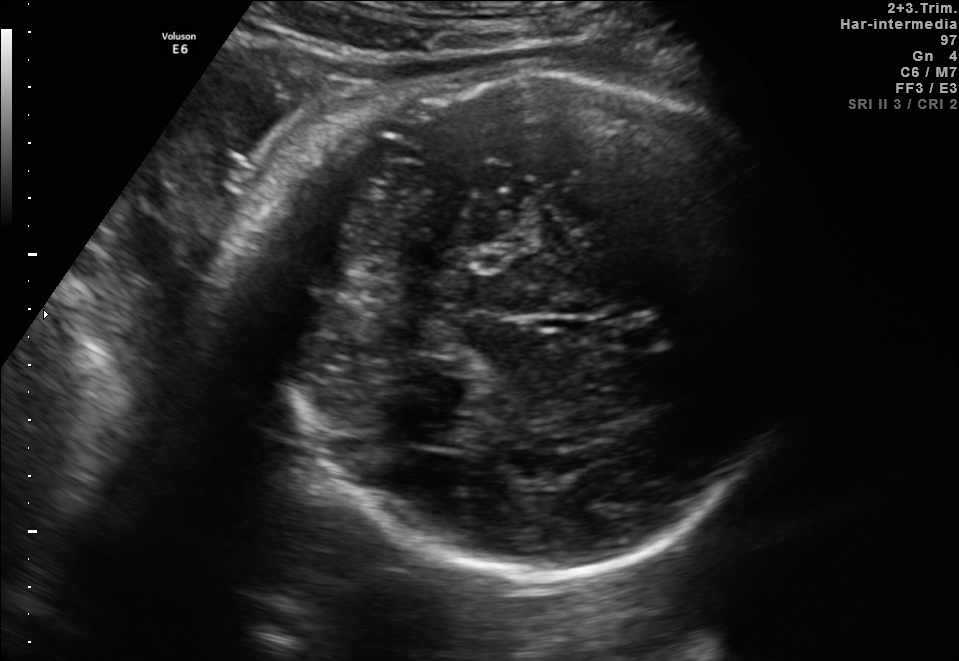
Fetal brain, trans-cerebellum plane. Locate the cavum septum pellucidum.

CSP: [602,313,667,356]